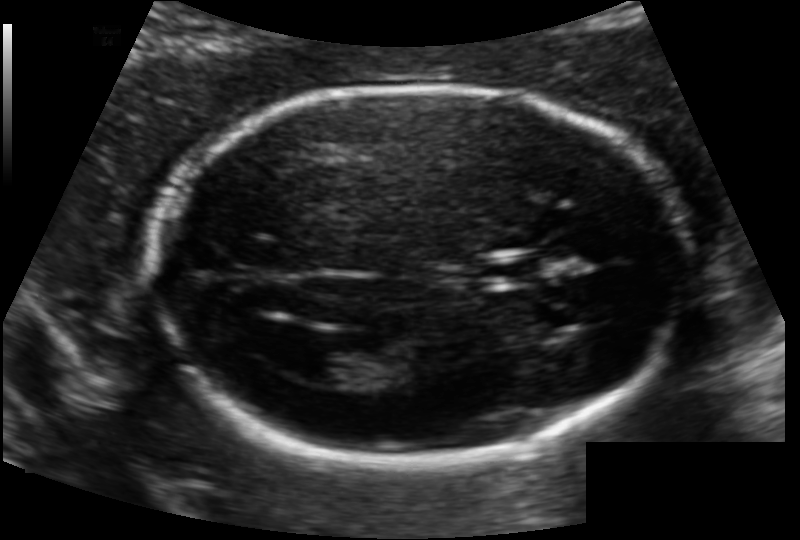
In this fetal head ultrasound, give bounding boxes for the head outline, cavum septum pellucidum (CSP), and lateral ventricle (LV), where visible. Image width: 94.1 mm.

Head: [150,86,688,457]
CSP: [477,252,544,287]
Lateral ventricle: [294,345,364,387]